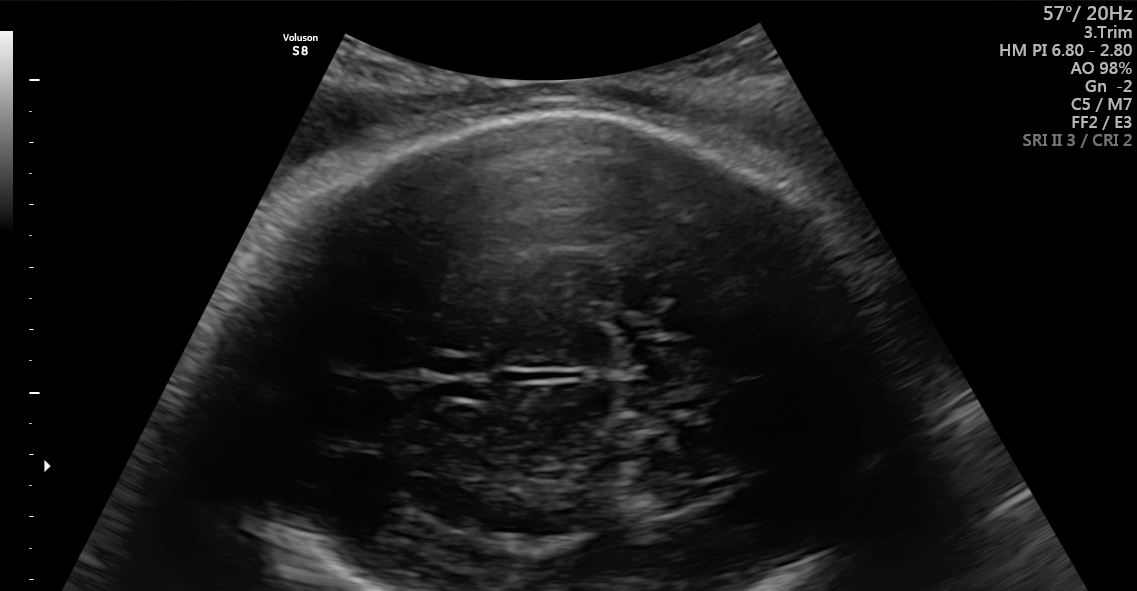
Which standard ultrasound plane is shown: fetal abdomen, fetal brain, fetal femur, fetal thorax, maternal cervix, or other? If it's fetal brain and one of the three standard brain planes (trans-thalamic, trans-cerebellum, trans-ventricular), name which.

Fetal brain